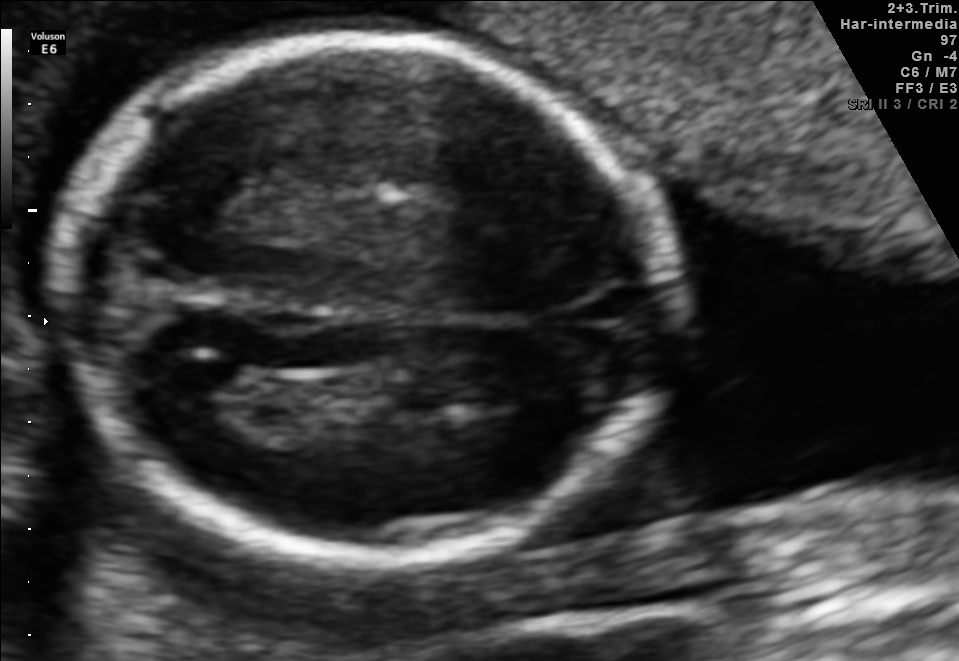
Fetal brain, trans-thalamic plane. Locate the fetal head.

Head: [60,38,671,559]